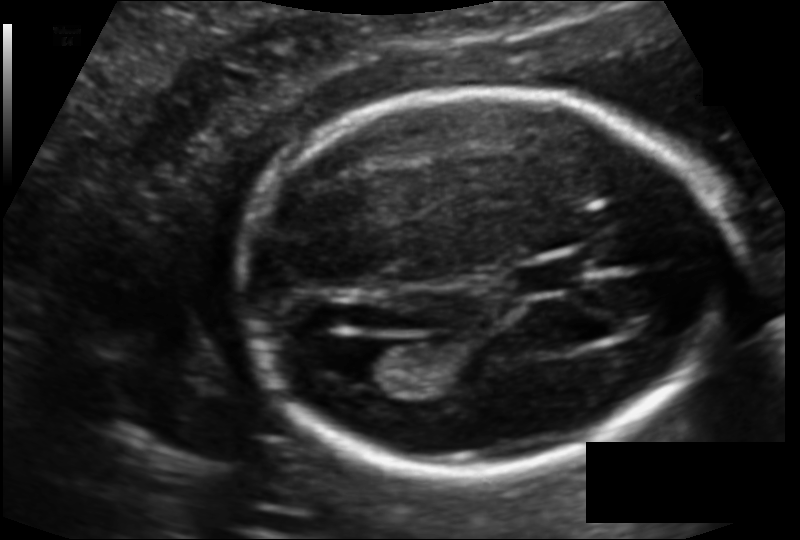
What is the fetal head circumference? Image width is 96.9 mm.

169.5 mm